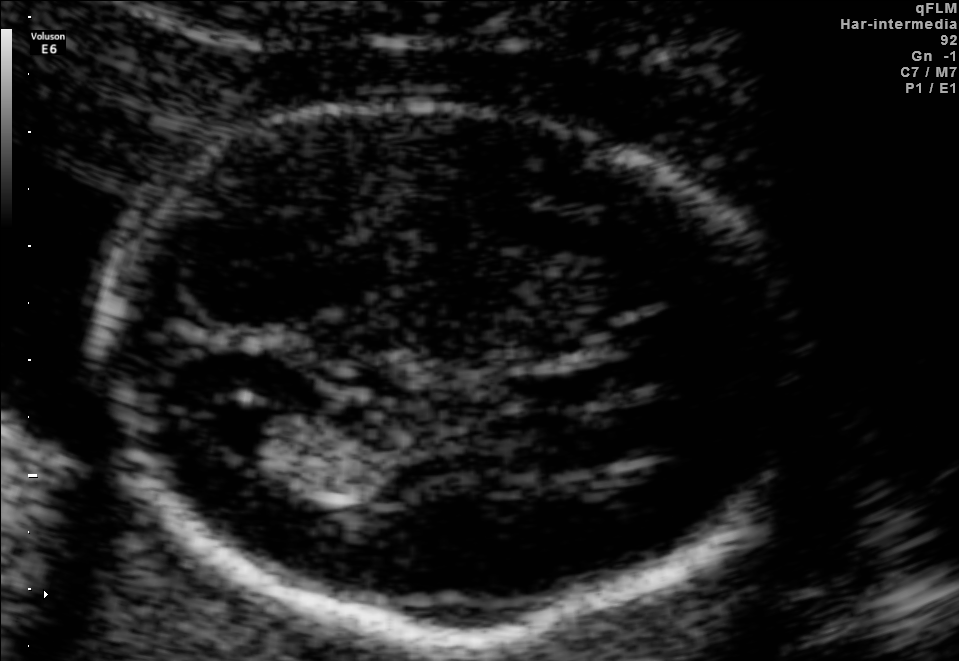
In this fetal brain, trans-ventricular plane, give bounding boxes for the head outline, cavum septum pellucidum (CSP), and lateral ventricle (LV), where visible.

Head: [83,92,806,649]